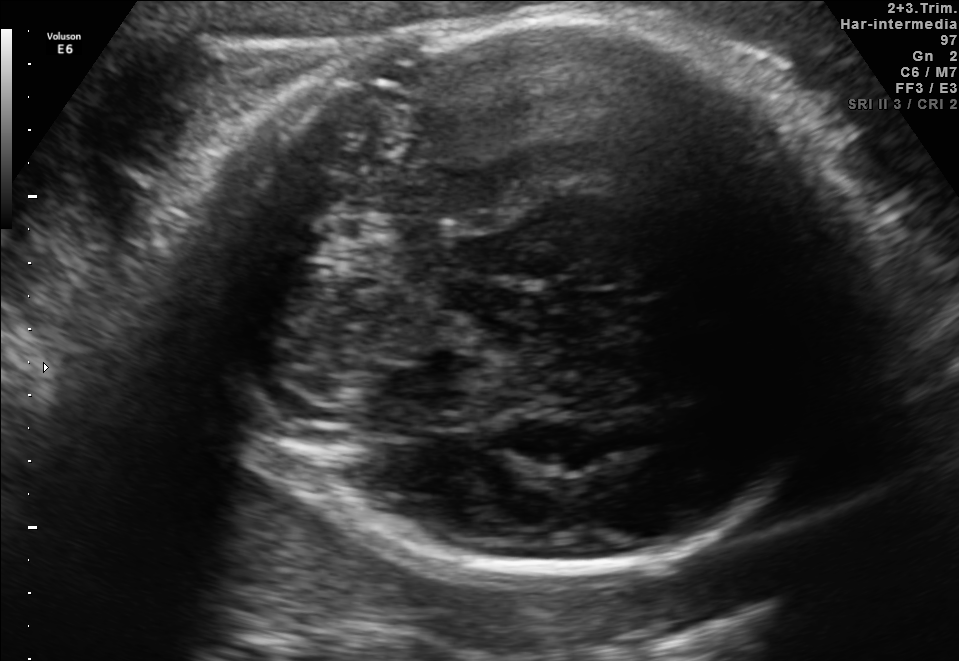
In this fetal brain, trans-thalamic plane, give bounding boxes for the head outline, cavum septum pellucidum (CSP), and lateral ventricle (LV), where visible.

Head: [203,9,864,582]